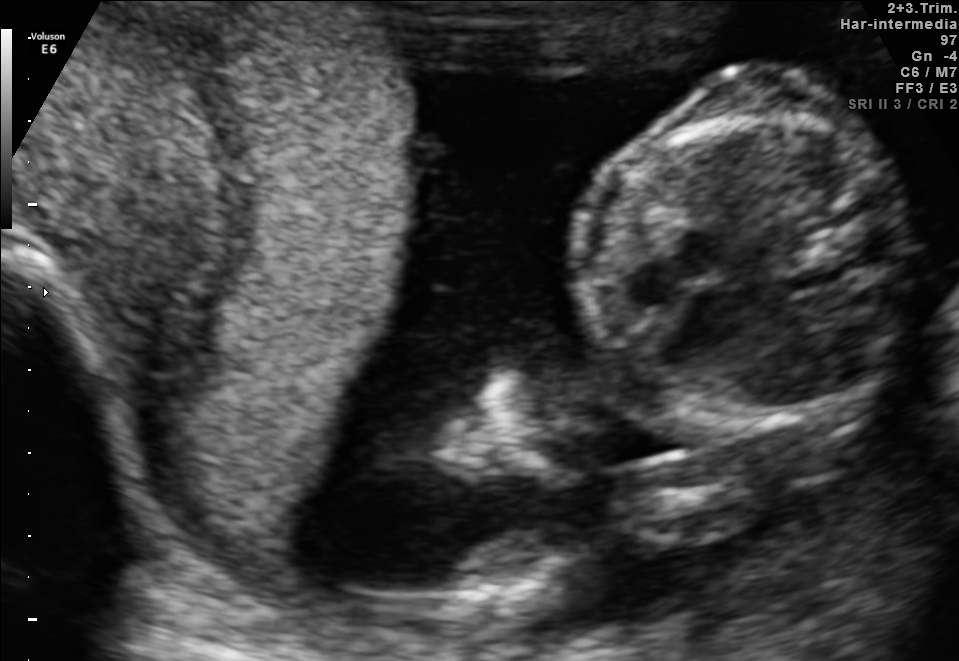
Which standard ultrasound plane is shown: fetal abdomen, fetal brain, fetal femur, fetal thorax, maternal cervix, or other? If it's fetal brain and one of the three standard brain planes (trans-thalamic, trans-cerebellum, trans-ventricular), name which.

Fetal brain (trans-thalamic plane)